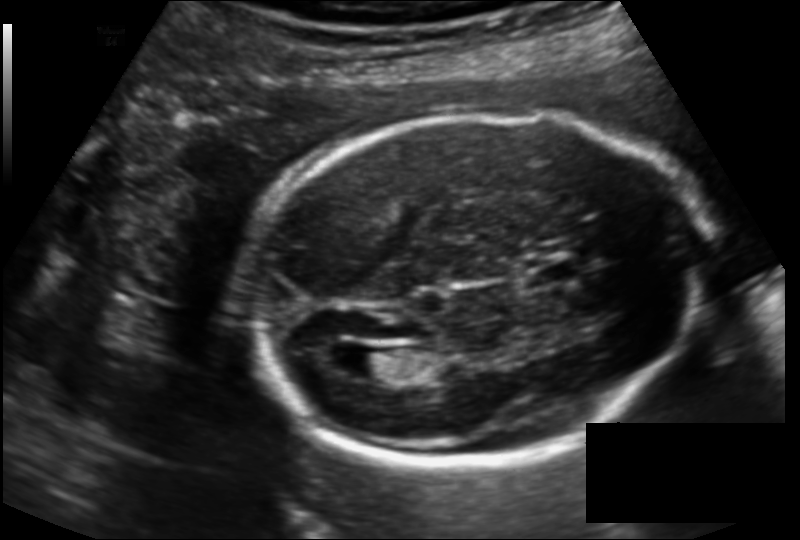
Fetal head ultrasound. Image width: 114.4 mm. Locate the cavum septum pellucidum.

CSP: [522,257,578,291]